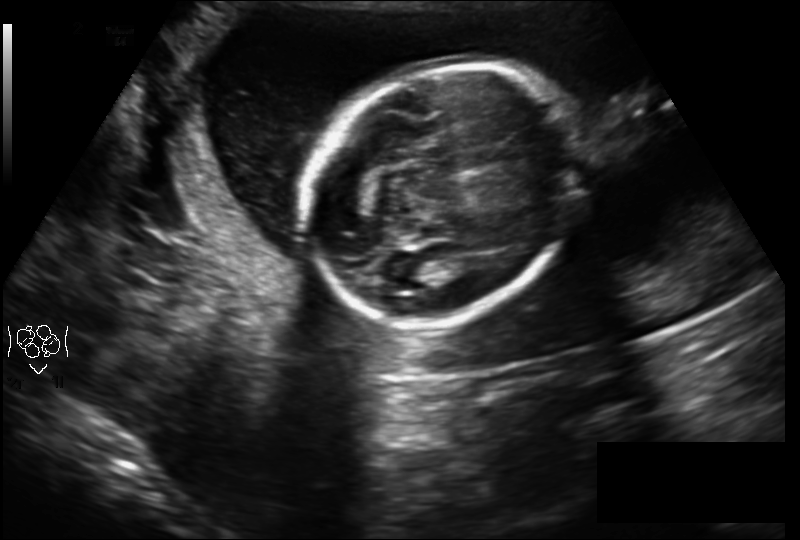
Fetal head ultrasound. Image width: 167.6 mm. Give [x1,y1,x2,y2] bounding boxes for each visible structure among: fetal head, CSP, LV.

Head: [306,64,582,321]